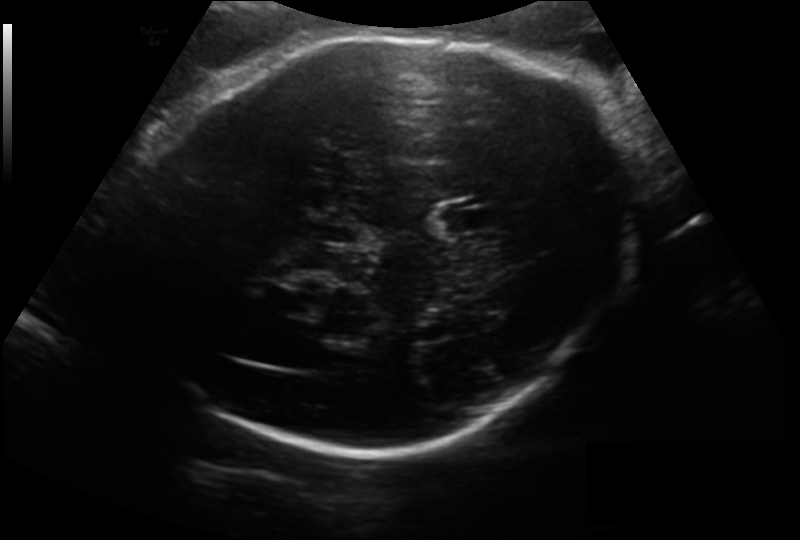
Measure the fetal head circumference shown in this ultrasound image. Image width: 160.1 mm.

Head circumference: 294.9 mm.